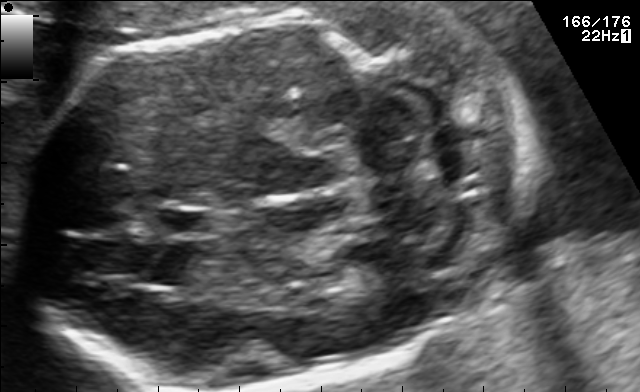
Classify this ultrasound image as one of these — fetal abdomen, fetal brain, fetal femur, fetal thorax, maternal cervix, or other. If it's fetal brain and one of the three standard brain planes (trans-thalamic, trans-cerebellum, trans-ventricular), name which.

Fetal brain (trans-cerebellum plane)